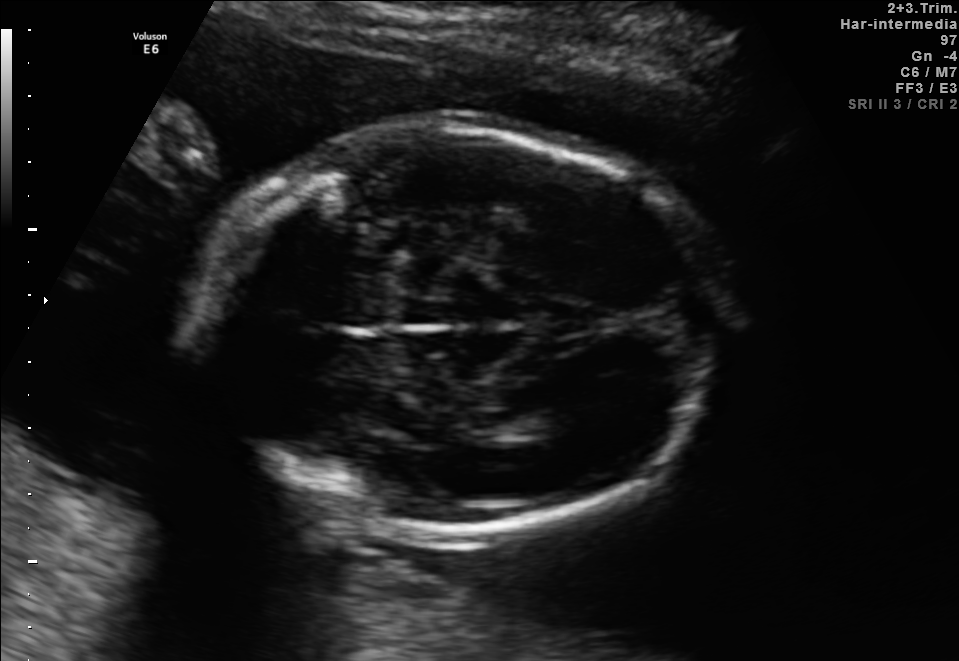
Fetal brain, trans-thalamic plane. Locate the fetal head.

Head: [190,128,719,533]